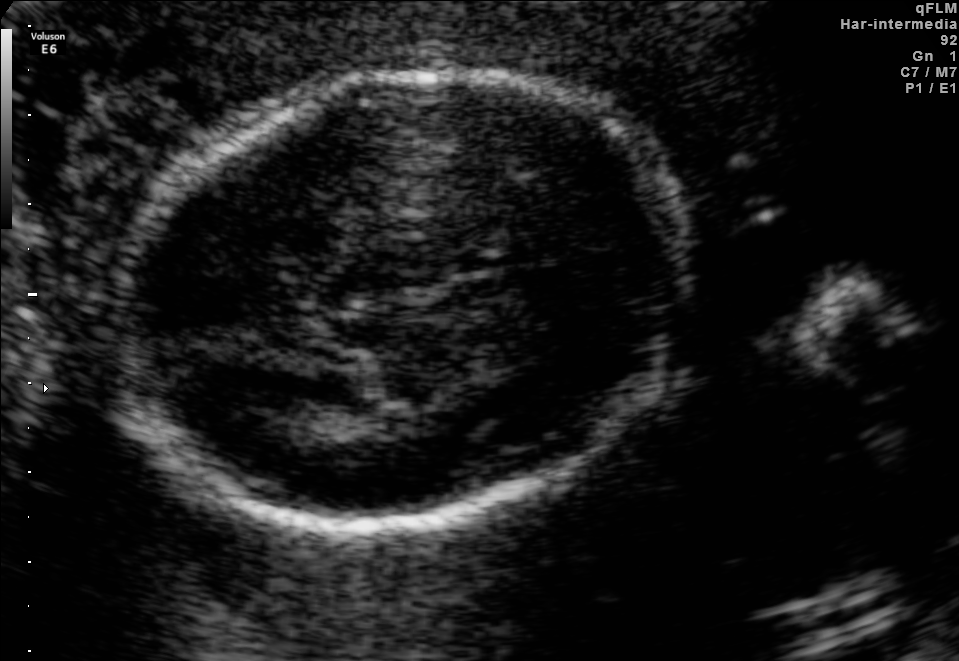
In this fetal brain, trans-thalamic plane, give the bounding box of the fetal head.

[119,74,688,531]